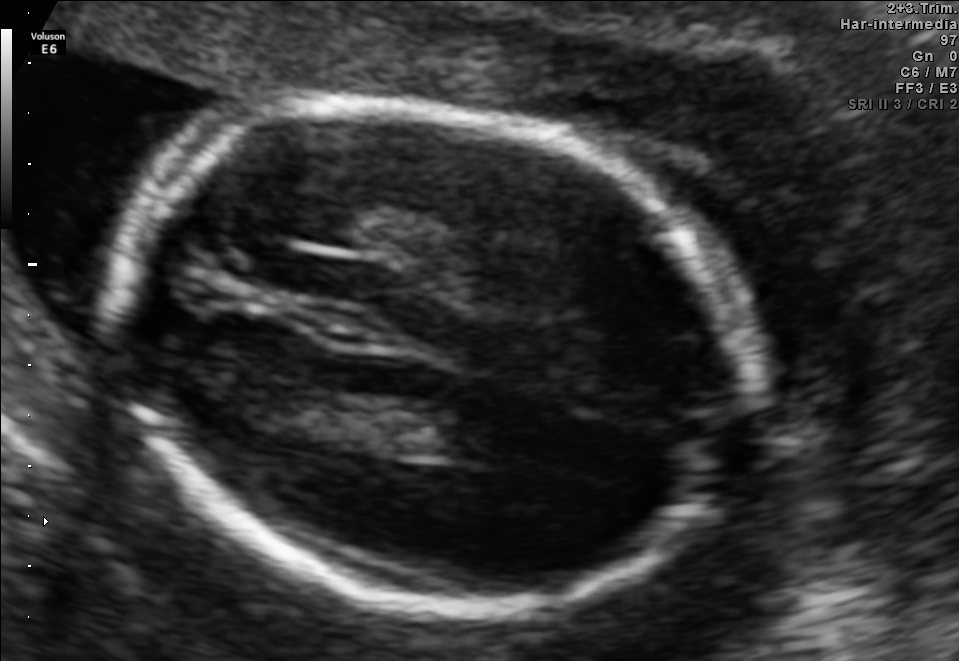
Fetal brain, trans-thalamic plane. Where is the fetal head?

Head bounding box: [102,100,743,615]